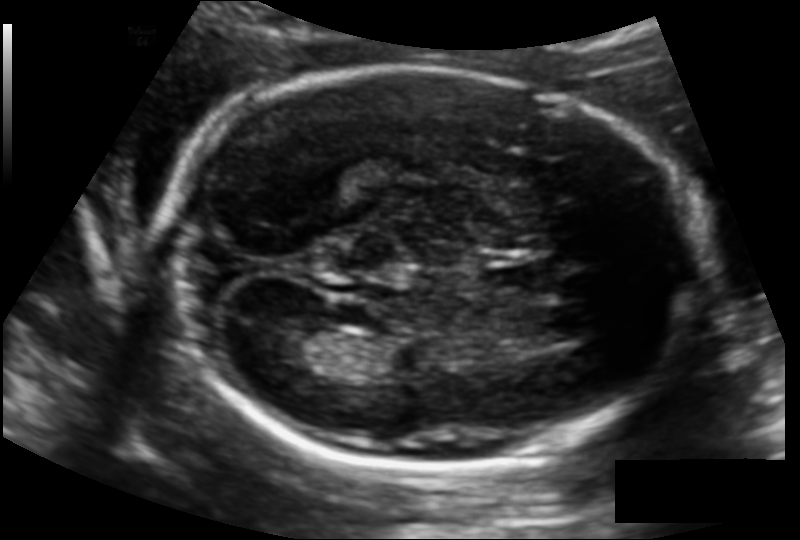
Estimate the fetal head circumference from this 2D ultrasound. Image width: 103.6 mm.

Head circumference: 197.9 mm.